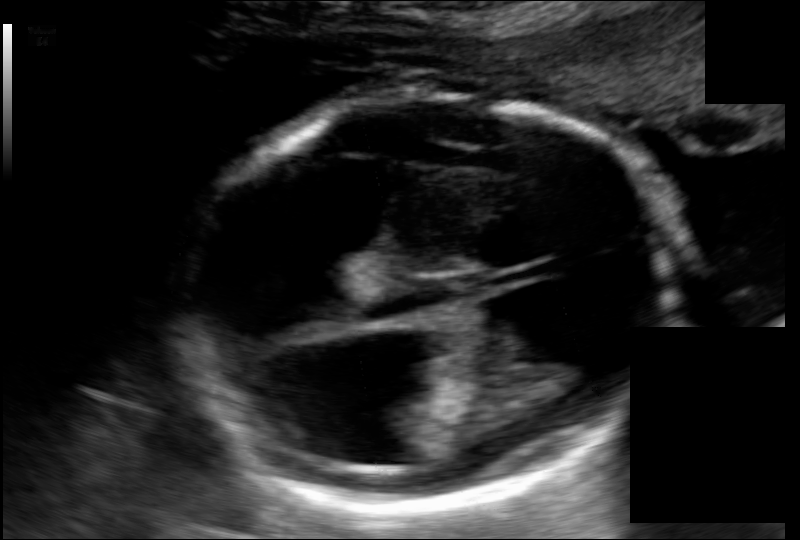
What is the fetal head circumference? Image width is 107.8 mm.

196.9 mm